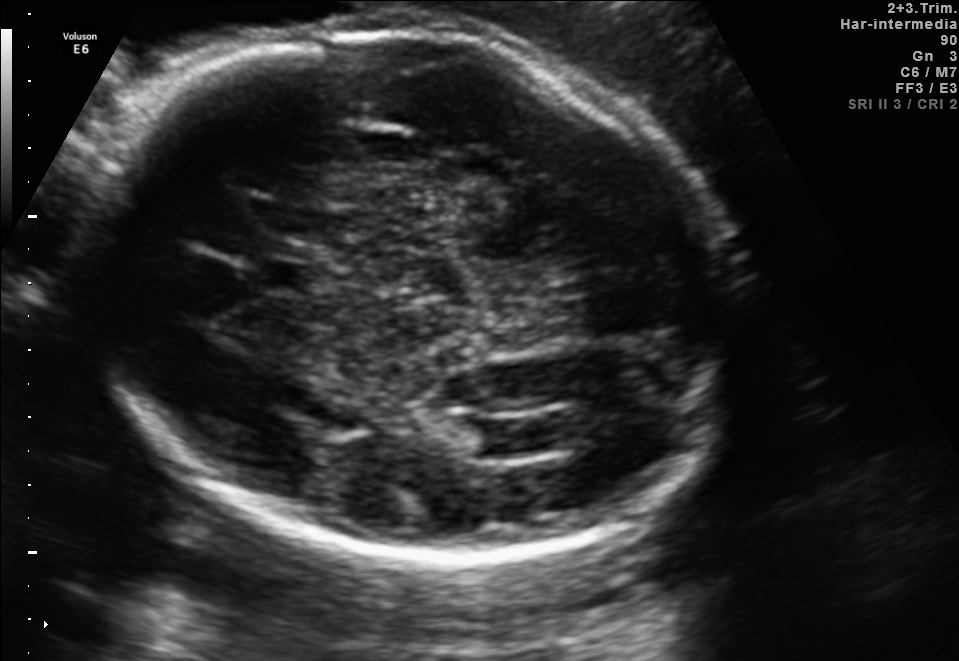
Fetal brain, trans-ventricular plane. Give [x1,y1,x2,y2] bounding boxes for each visible structure among: fetal head, CSP, LV.

Head: [67,17,760,570]
CSP: [229,244,332,305]
Lateral ventricle: [470,410,566,458]